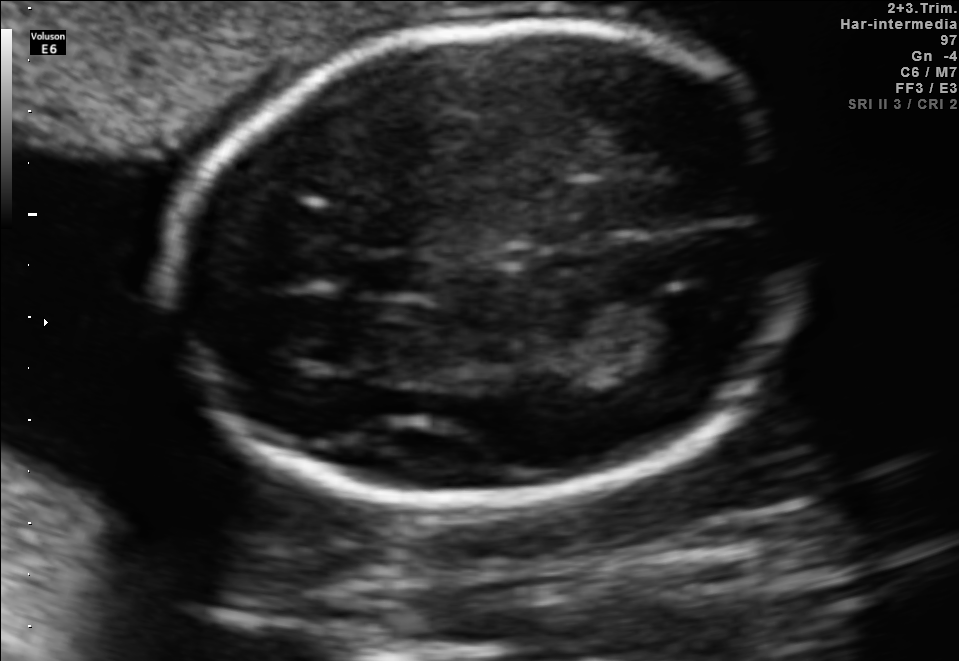
Fetal brain, trans-thalamic plane. Give [x1,y1,x2,y2] bounding boxes for each visible structure among: fetal head, CSP, LV.

Head: [170,21,801,506]
CSP: [351,259,429,292]
Lateral ventricle: [580,287,716,370]